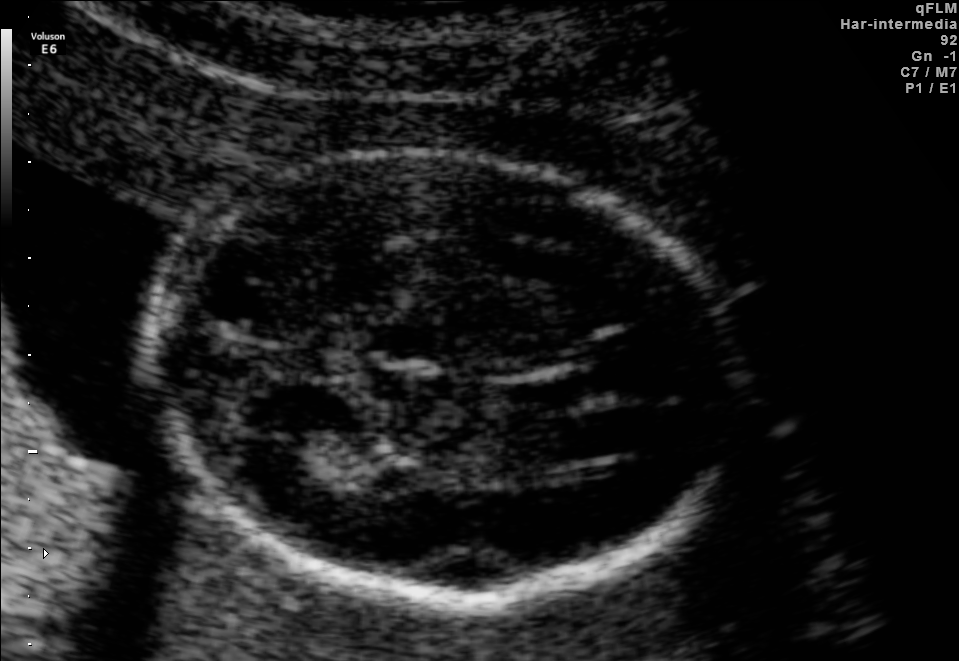
In this fetal brain, trans-thalamic plane, give the bounding box of the fetal head.

[147,155,738,596]